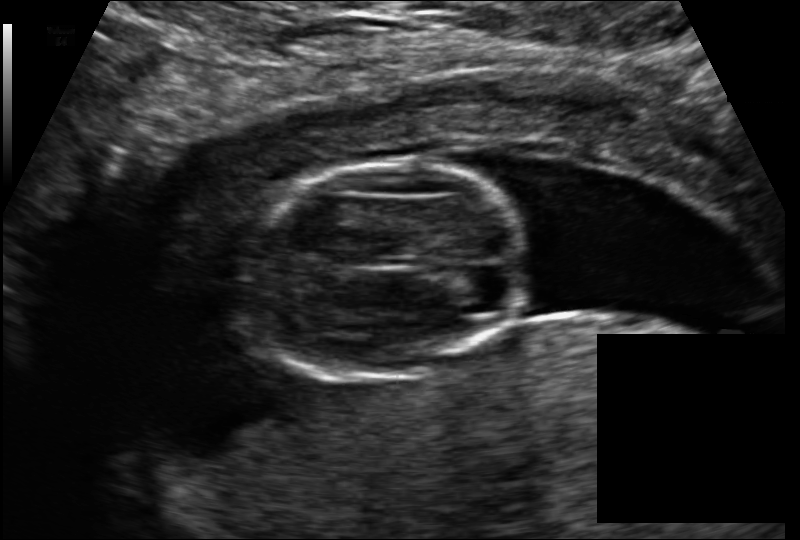
Fetal head ultrasound. Image width: 91.0 mm. Where is the fetal head?

Head bounding box: [244,162,524,378]